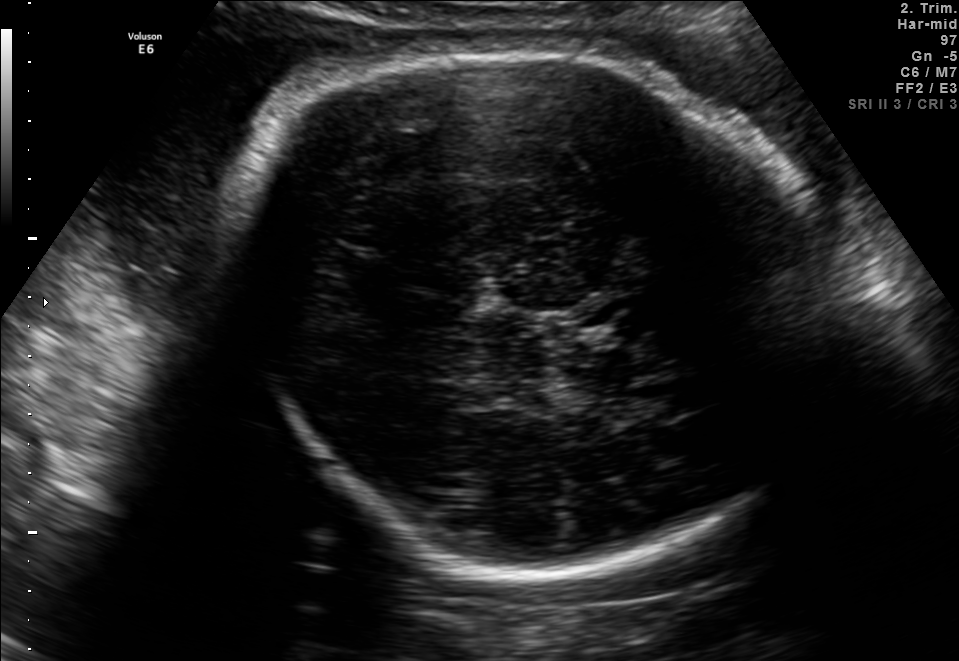
Fetal brain, trans-thalamic plane. Locate the fetal head.

Head: [236,39,821,578]